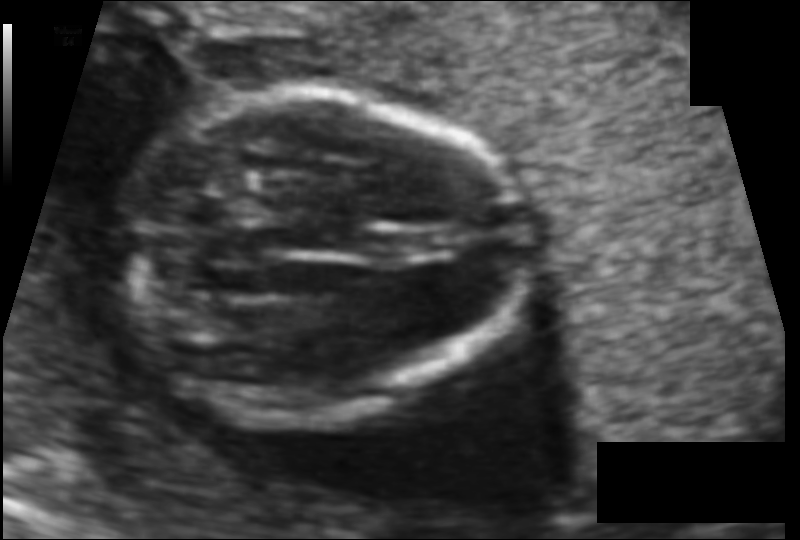
In this fetal head ultrasound, give bounding boxes for the head outline, cavum septum pellucidum (CSP), and lateral ventricle (LV), where visible. Image width: 71.6 mm.

Head: [124,91,524,422]
CSP: [372,230,438,261]